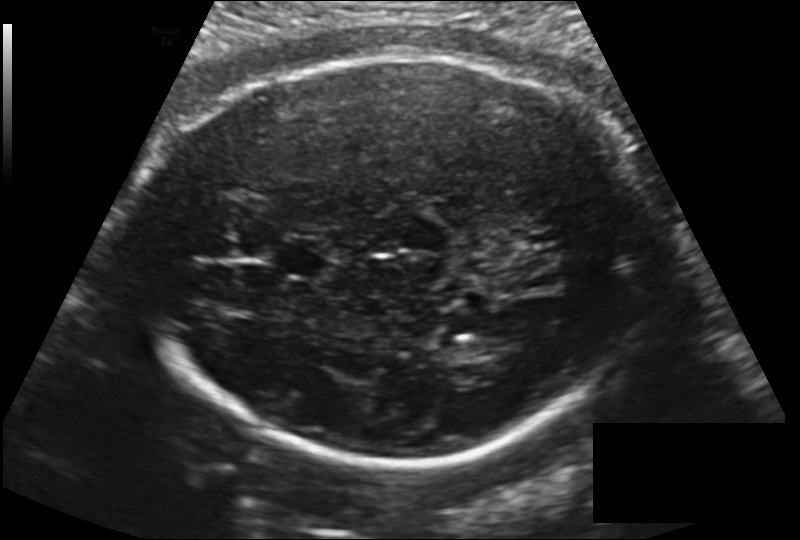
Estimate the fetal head circumference from this 2D ultrasound. Image width: 144.8 mm.

Head circumference: 267.7 mm.